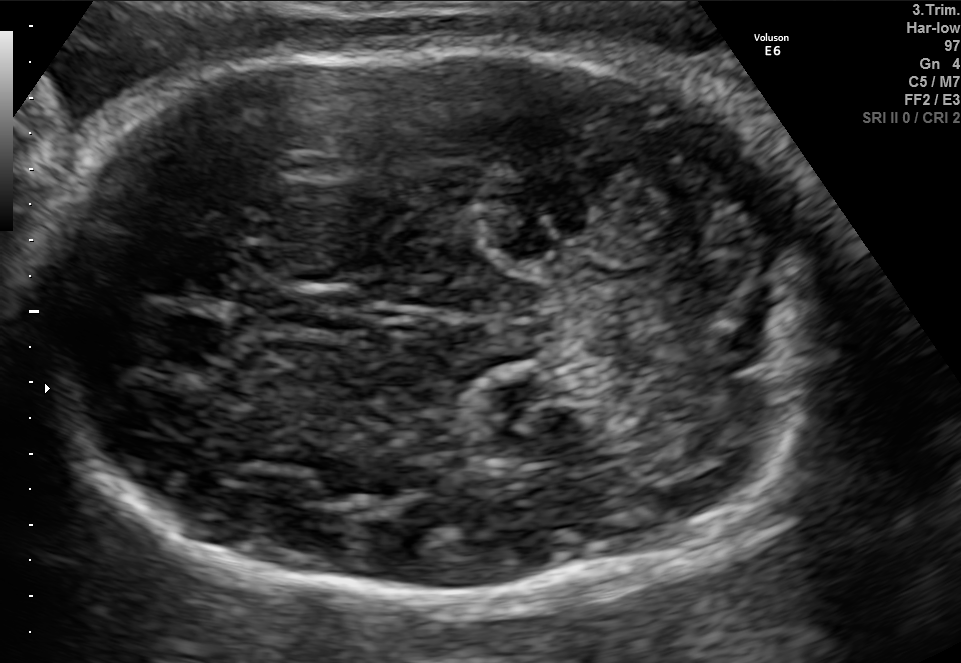
Fetal brain, trans-cerebellum plane. Where is the fetal head?

Head bounding box: [31,44,812,597]